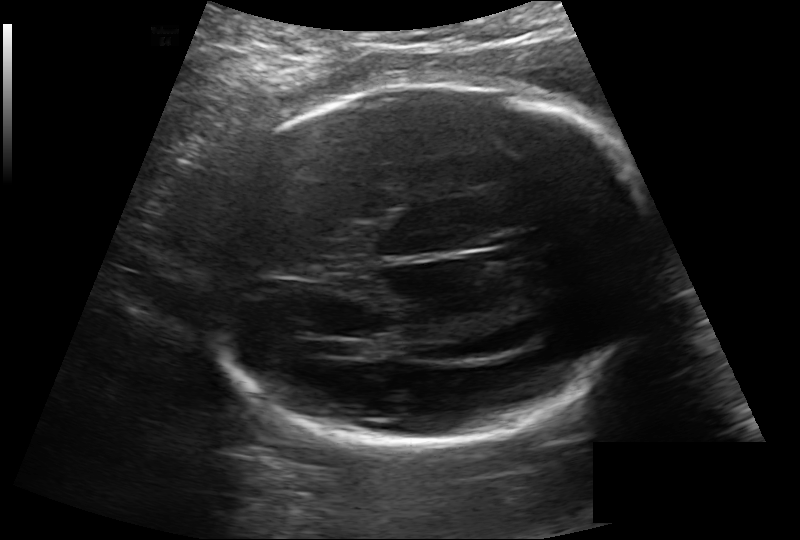
In this fetal head ultrasound, give bounding boxes for the head outline, cavum septum pellucidum (CSP), and lateral ventricle (LV), where visible. Image width: 151.0 mm.

Head: [206,85,654,445]